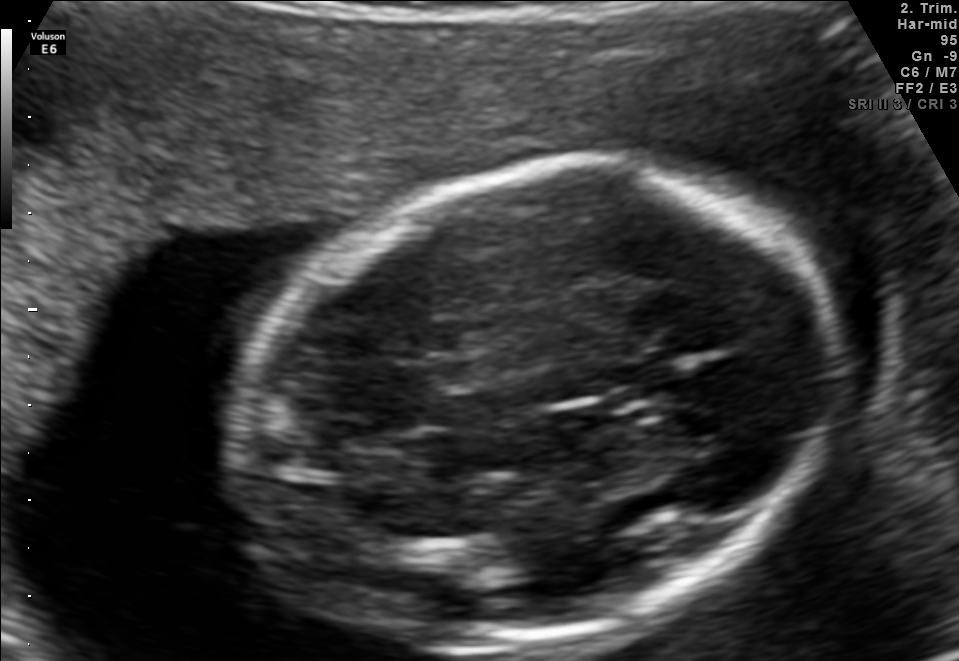
Fetal brain, trans-thalamic plane. Where is the fetal head?

Head bounding box: [232,155,839,654]